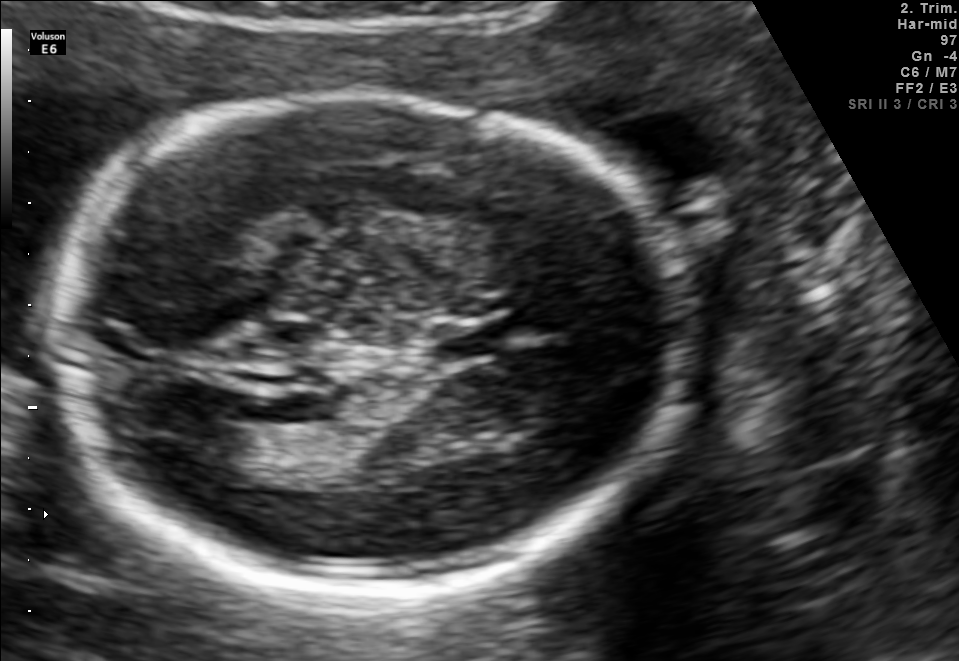
Classify this ultrasound image as one of these — fetal abdomen, fetal brain, fetal femur, fetal thorax, maternal cervix, or other. If it's fetal brain and one of the three standard brain planes (trans-thalamic, trans-cerebellum, trans-ventricular), name which.

Fetal brain (trans-thalamic plane)